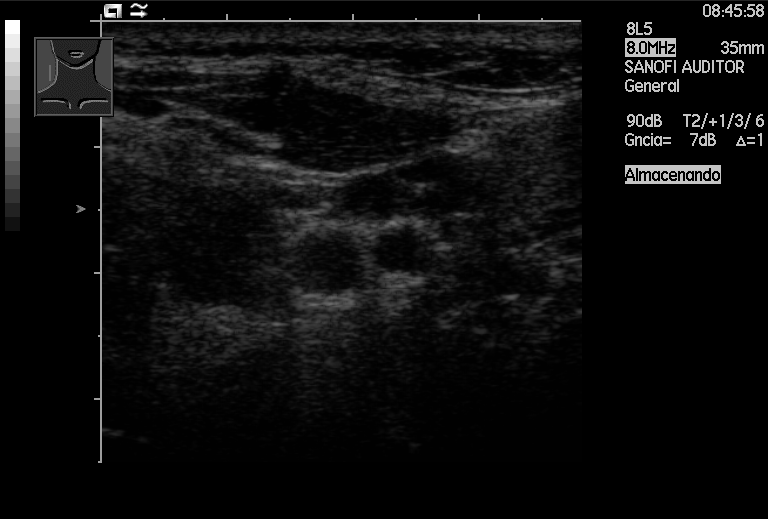
Classify this ultrasound image as one of these — fetal abdomen, fetal brain, fetal femur, fetal thorax, maternal cervix, or other. If it's fetal brain and one of the three standard brain planes (trans-thalamic, trans-cerebellum, trans-ventricular), name which.

Other